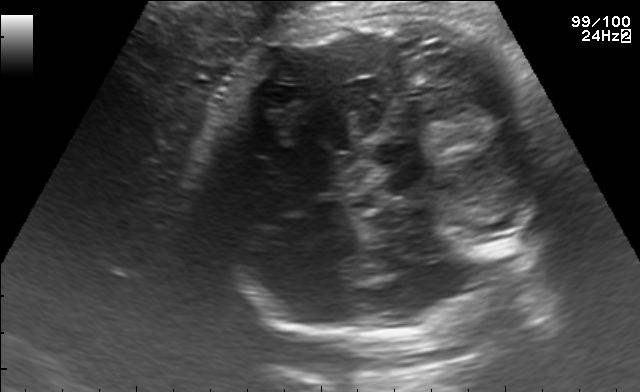
Fetal brain, trans-cerebellum plane. Give [x1,y1,x2,y2] bounding boxes for each visible structure among: fetal head, CSP, LV.

Head: [202,3,559,340]